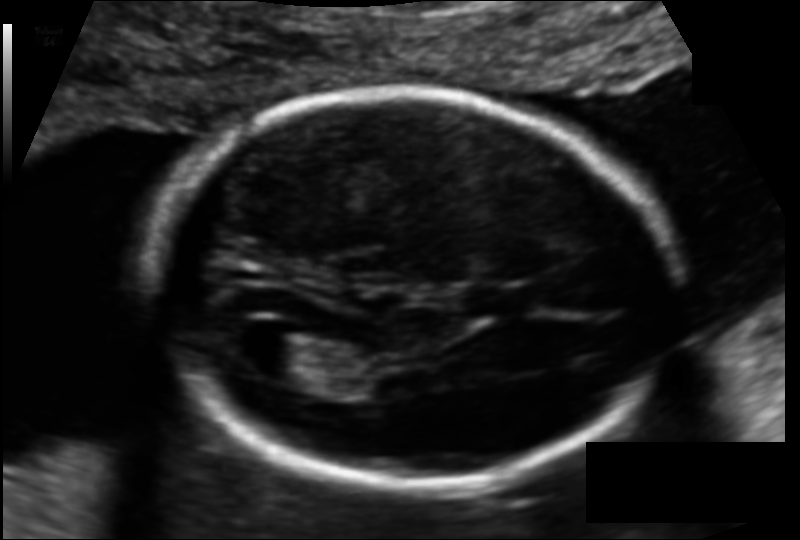
Estimate the fetal head circumference from this 2D ultrasound. Image width: 91.1 mm.

Head circumference: 169.0 mm.